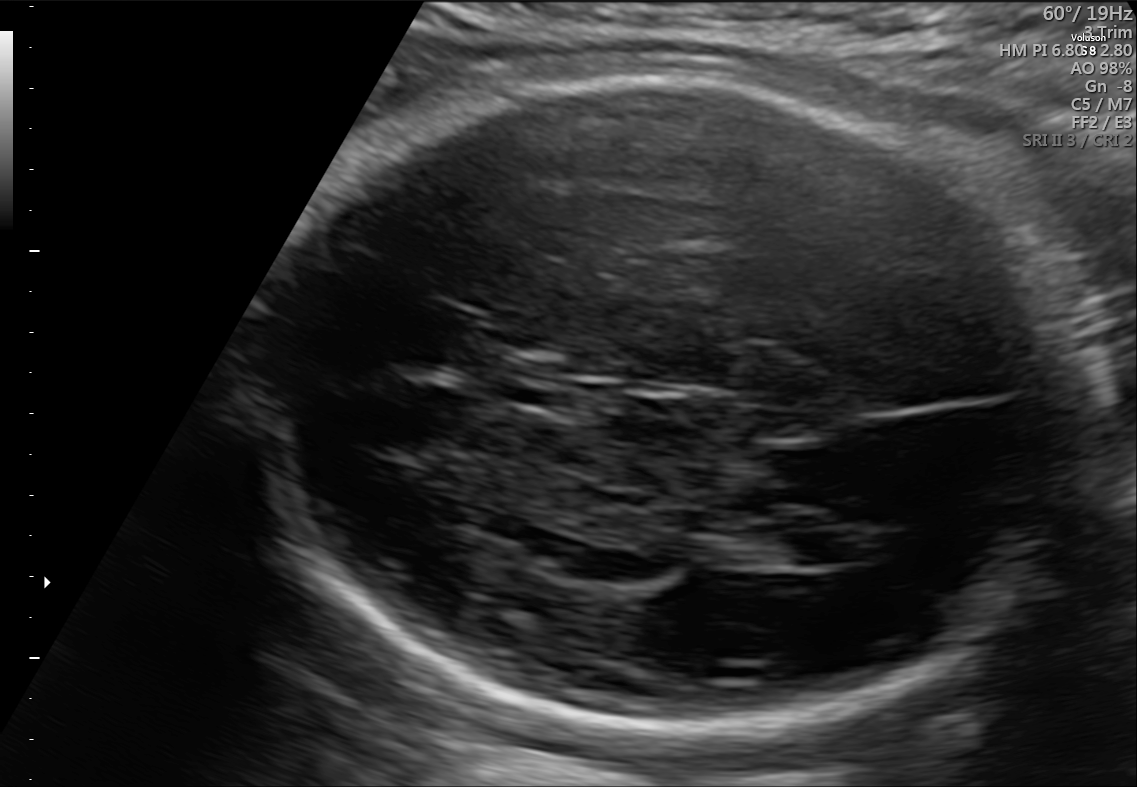
In this fetal brain, trans-ventricular plane, give the bounding box of the lateral ventricle.

[783,531,874,565]